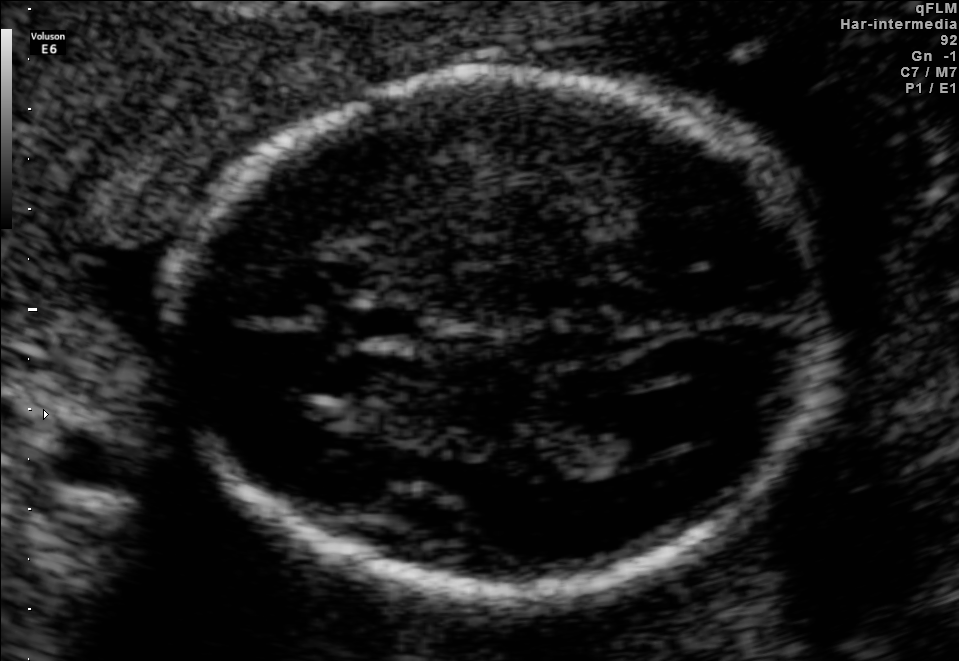
In this fetal brain, trans-ventricular plane, give the bounding box of the cavum septum pellucidum.

[350,306,437,337]